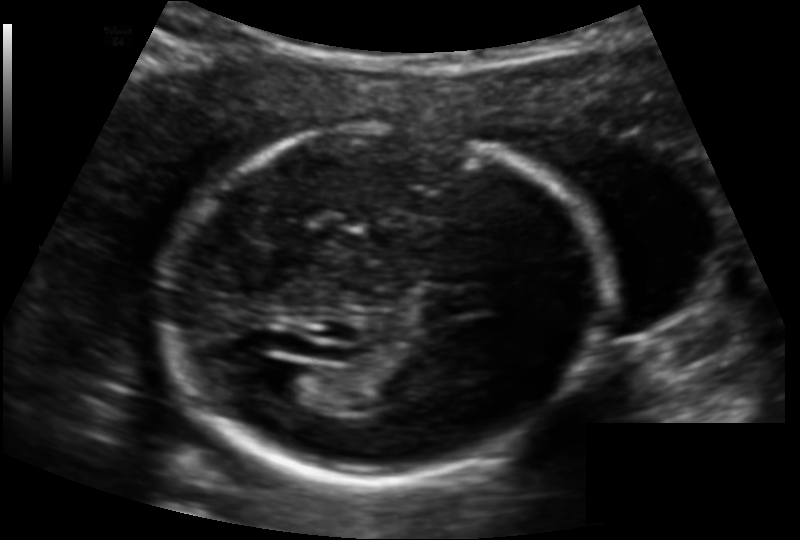
What is the fetal head circumference? Image width is 105.9 mm.

176.4 mm